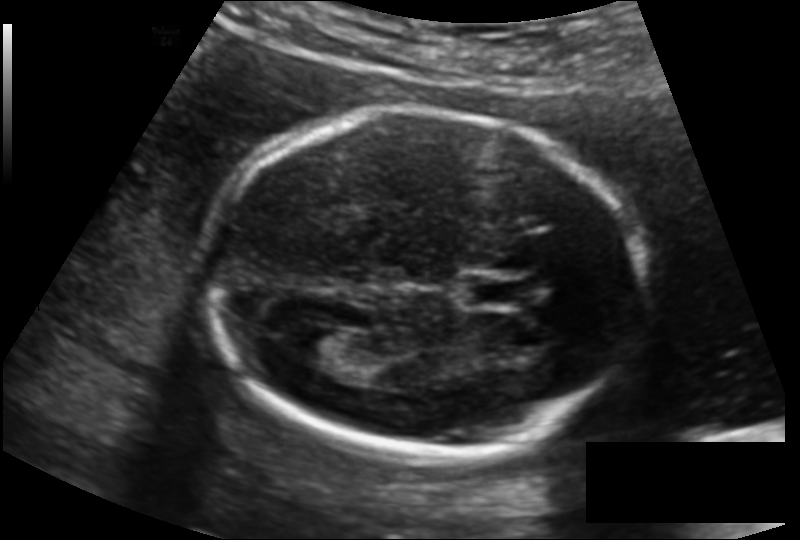
Fetal head ultrasound. Image width: 107.6 mm. Where is the cavum septum pellucidum?

CSP bounding box: [467,278,533,307]